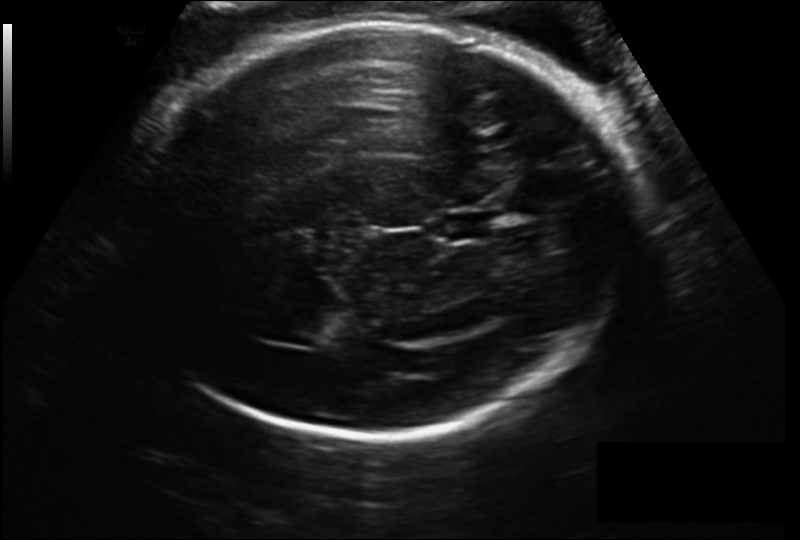
In this fetal head ultrasound, give bounding boxes for the head outline, cavum septum pellucidum (CSP), and lateral ventricle (LV), where visible. Image width: 164.9 mm.

Head: [127,20,625,435]
CSP: [432,208,498,244]
Lateral ventricle: [275,309,330,348]